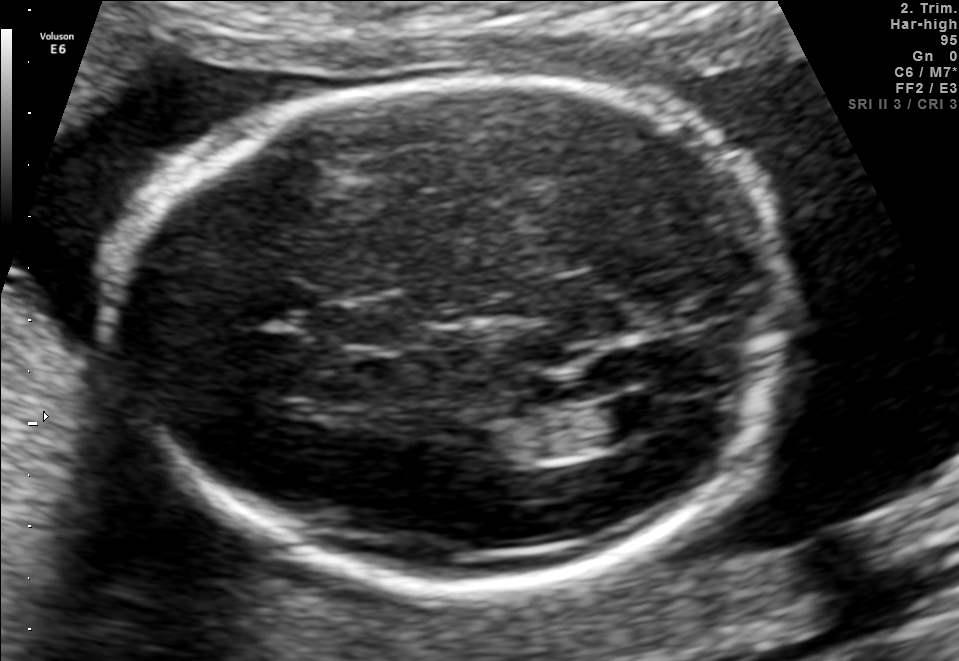
In this fetal brain, trans-ventricular plane, give the bounding box of the fetal head.

[103,80,786,587]